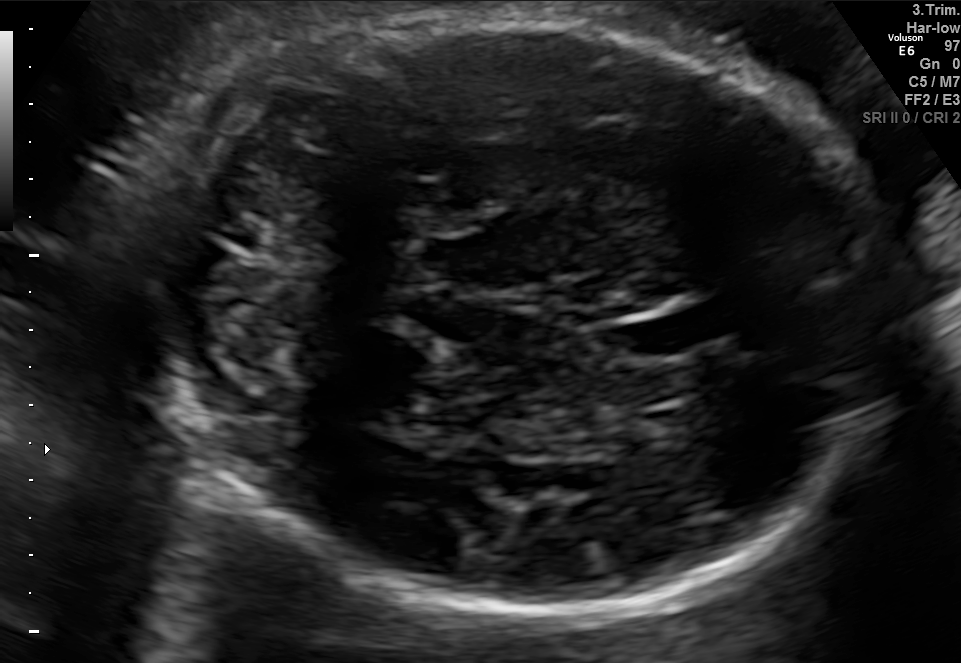
Fetal brain, trans-cerebellum plane. Where is the fetal head?

Head bounding box: [153,7,884,620]